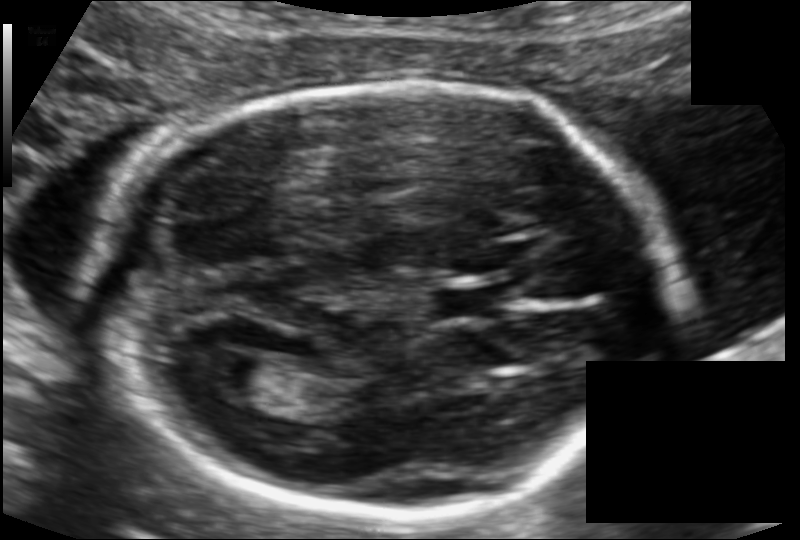
Fetal head ultrasound. Image width: 87.3 mm. Give [x1,y1,x2,y2] bounding boxes for each visible structure among: fetal head, CSP, LV.

Head: [96,83,669,522]
CSP: [428,280,504,325]
Lateral ventricle: [190,345,282,405]